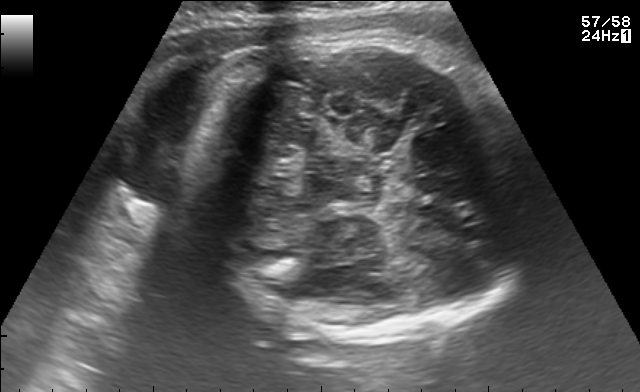
Fetal brain, trans-thalamic plane. Locate the fetal head and, if visible, the cavum septum pellucidum (CSP) and lateral ventricle (LV). Give bounding boxes as [x1,y1,x2,y2].

Head: [186,36,531,334]